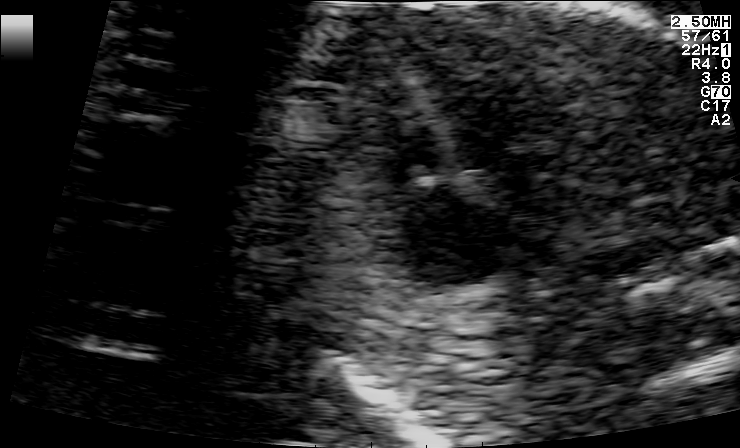
Classify this ultrasound image as one of these — fetal abdomen, fetal brain, fetal femur, fetal thorax, maternal cervix, or other. If it's fetal brain and one of the three standard brain planes (trans-thalamic, trans-cerebellum, trans-ventricular), name which.

Fetal thorax